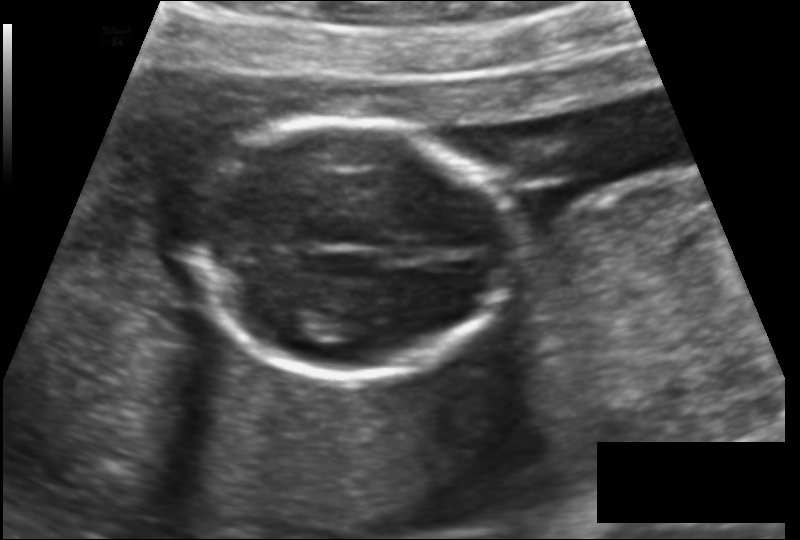
Fetal head ultrasound. Image width: 109.0 mm. Locate the fetal head.

Head: [189,122,515,377]